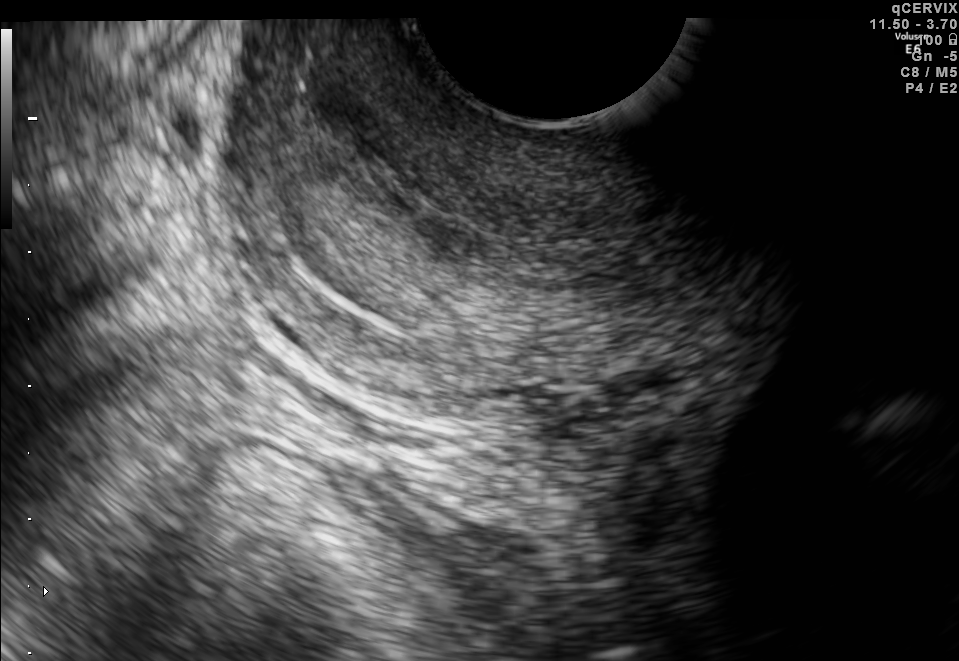
Identify the standard plane in this ultrasound image: fetal abdomen, fetal brain, fetal femur, fetal thorax, maternal cervix, or other. If it's fetal brain and one of the three standard brain planes (trans-thalamic, trans-cerebellum, trans-ventricular), name which.

Maternal cervix